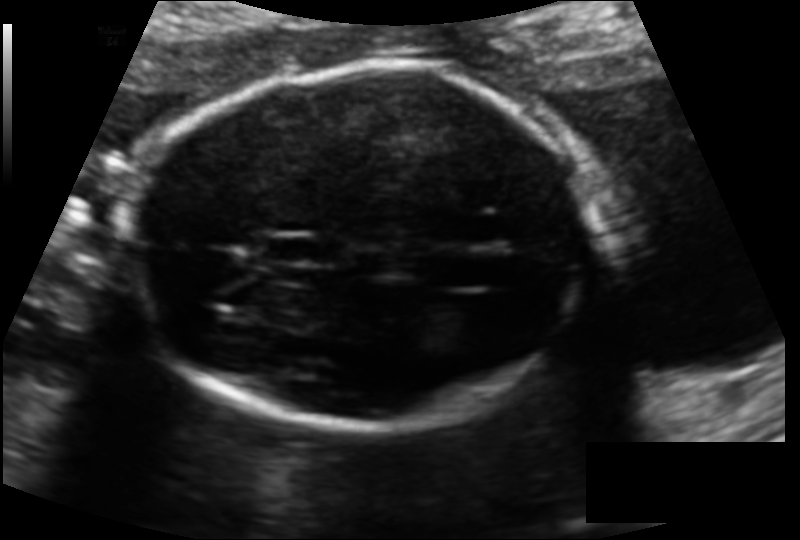
From this fetal ultrasound, estimate the head circumference (image width 101.0 mm).

Head circumference: 168.3 mm.